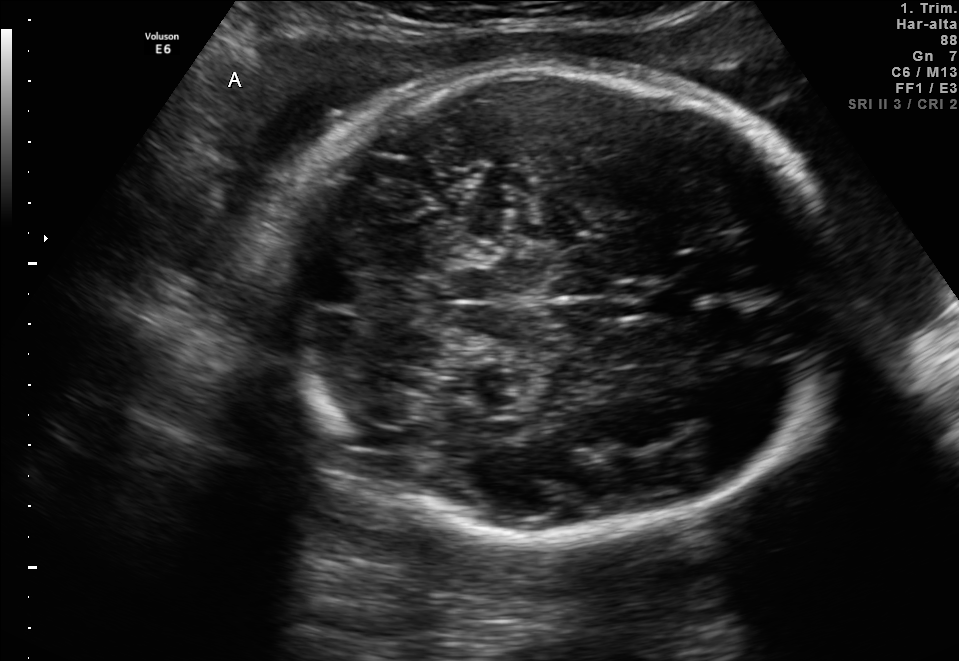
Fetal brain, trans-cerebellum plane. Where is the fetal head?

Head bounding box: [260,66,849,537]